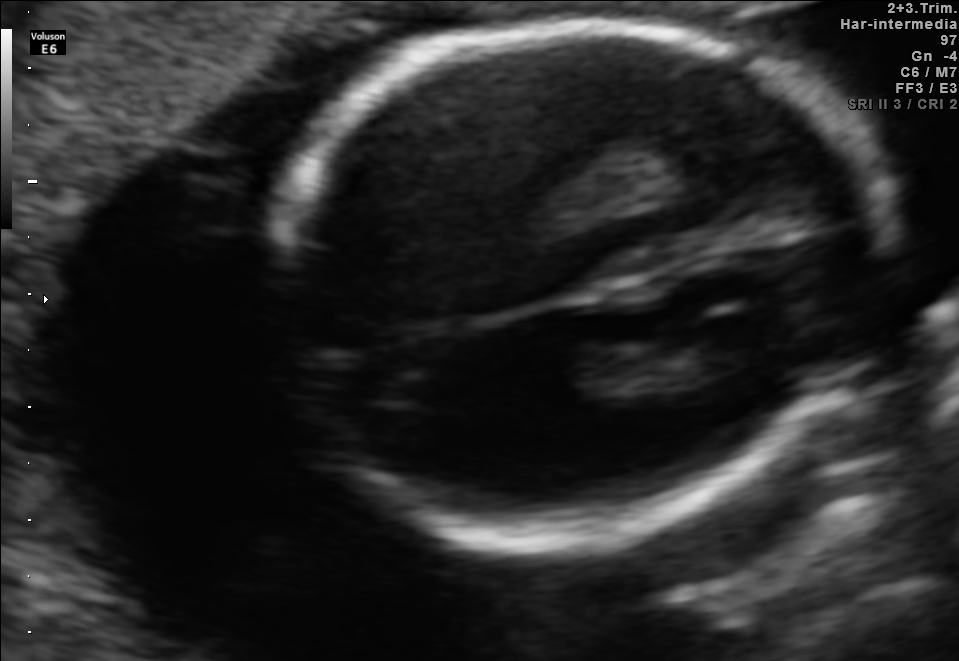
Fetal brain, trans-thalamic plane. Locate the fetal head.

Head: [263,20,874,541]